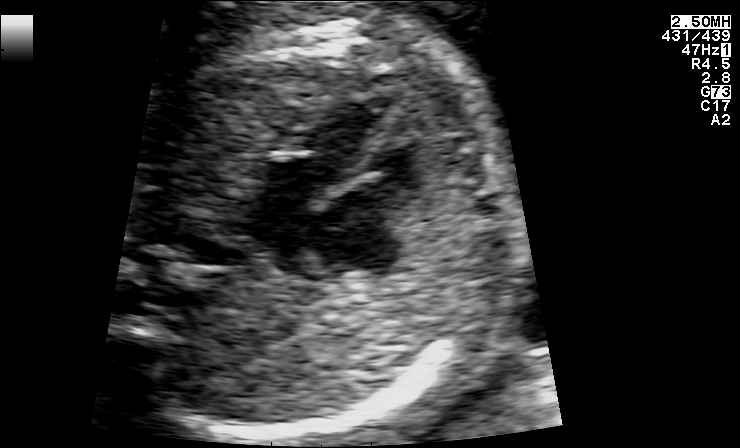
Classify this ultrasound image as one of these — fetal abdomen, fetal brain, fetal femur, fetal thorax, maternal cervix, or other. If it's fetal brain and one of the three standard brain planes (trans-thalamic, trans-cerebellum, trans-ventricular), name which.

Fetal thorax